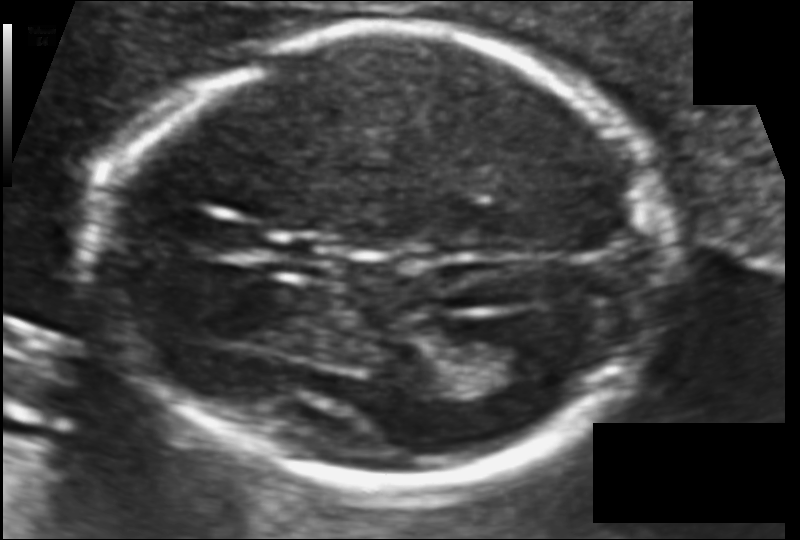
Fetal head ultrasound. Image width: 78.9 mm. Where is the lateral ventricle?

Lateral ventricle bounding box: [455,323,552,393]